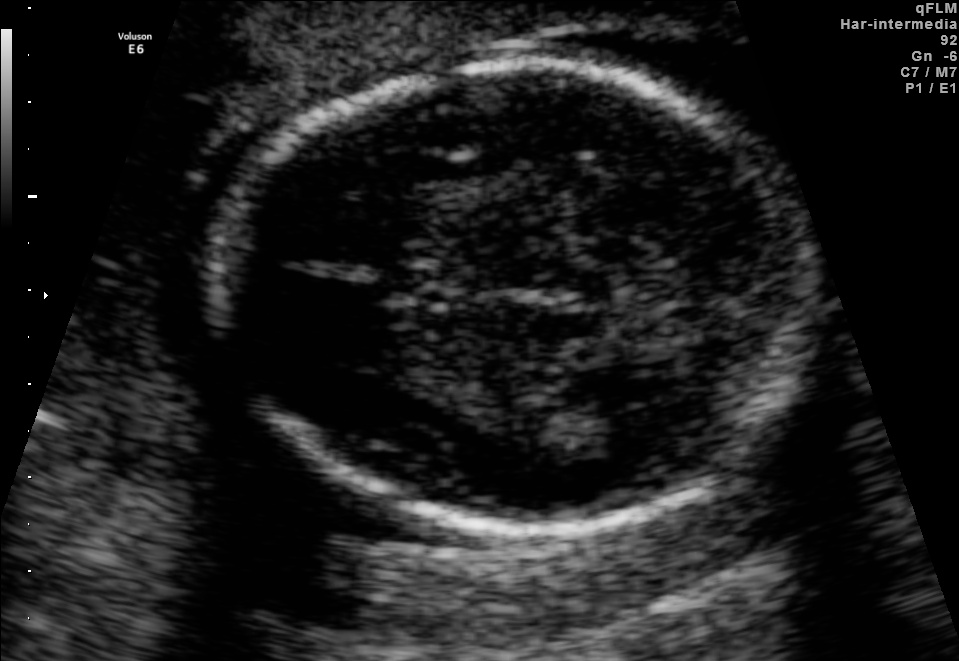
Classify this ultrasound image as one of these — fetal abdomen, fetal brain, fetal femur, fetal thorax, maternal cervix, or other. If it's fetal brain and one of the three standard brain planes (trans-thalamic, trans-cerebellum, trans-ventricular), name which.

Fetal brain (trans-thalamic plane)